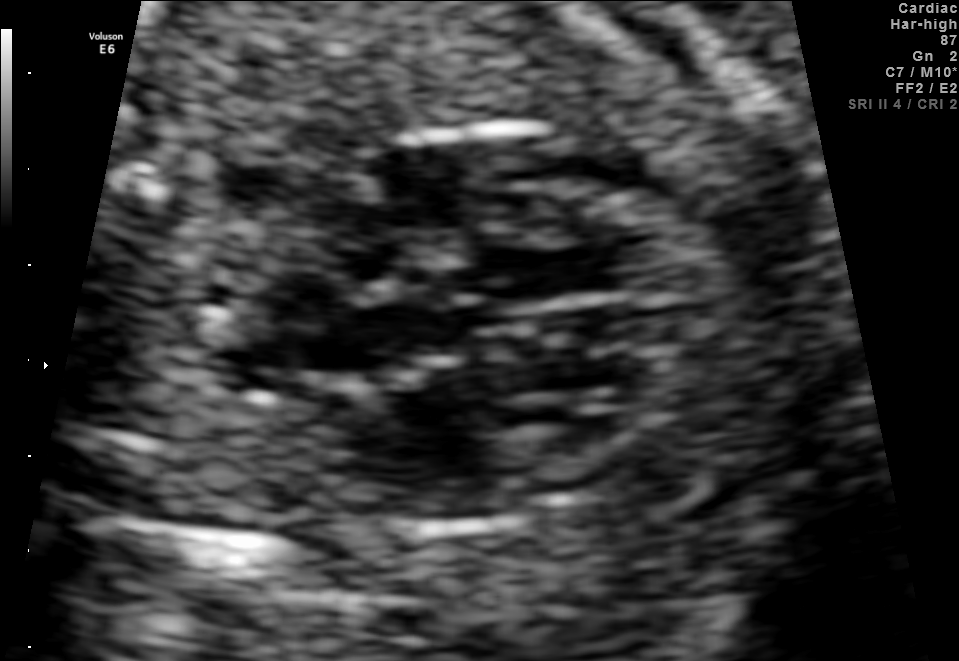
Identify the standard plane in this ultrasound image: fetal abdomen, fetal brain, fetal femur, fetal thorax, maternal cervix, or other. If it's fetal brain and one of the three standard brain planes (trans-thalamic, trans-cerebellum, trans-ventricular), name which.

Fetal thorax